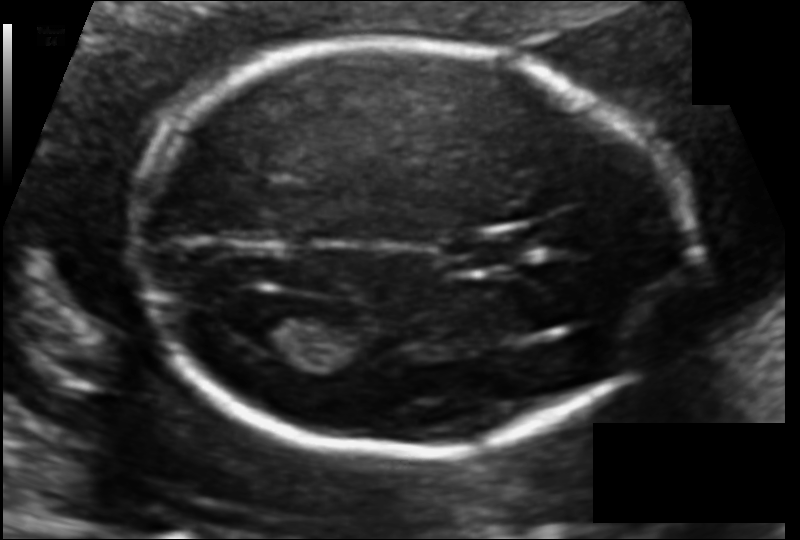
In this fetal head ultrasound, give the bounding box of the lateral ventricle. Image width: 84.8 mm.

[240,297,331,367]